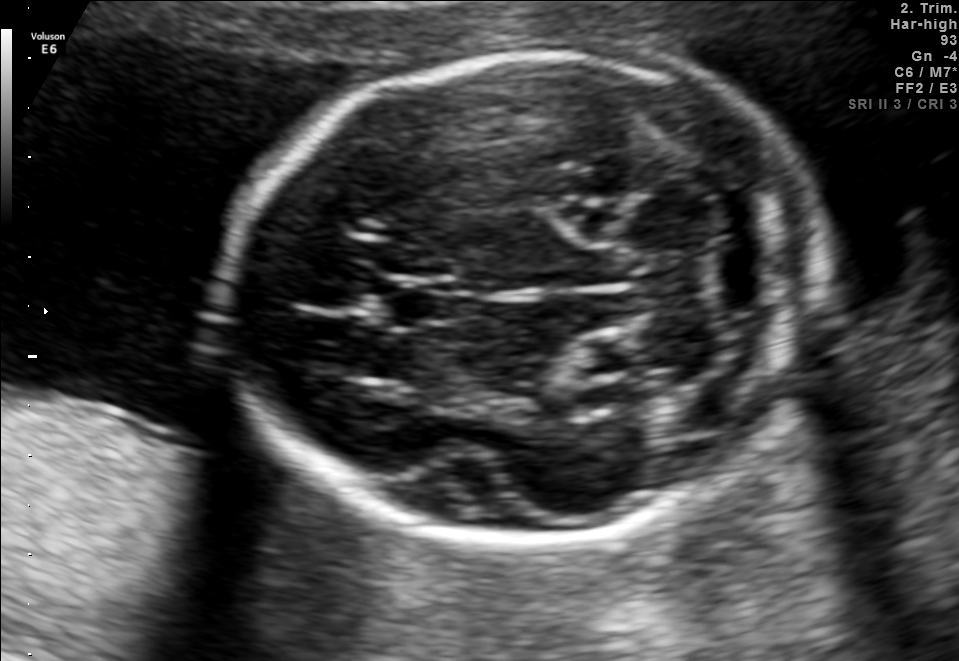
Fetal brain, trans-cerebellum plane. Locate the fetal head and, if visible, the cavum septum pellucidum (CSP) and lateral ventricle (LV). Give bounding boxes as [x1,y1,x2,y2].

Head: [228,54,819,539]
CSP: [380,277,460,330]